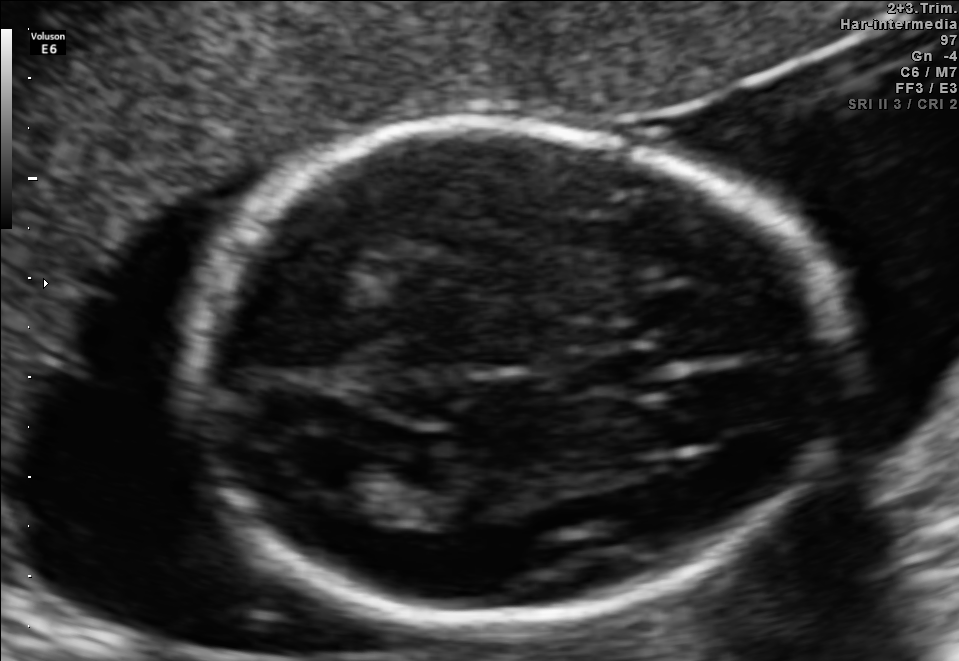
Fetal brain, trans-ventricular plane. Where is the fetal head?

Head bounding box: [167,111,852,630]